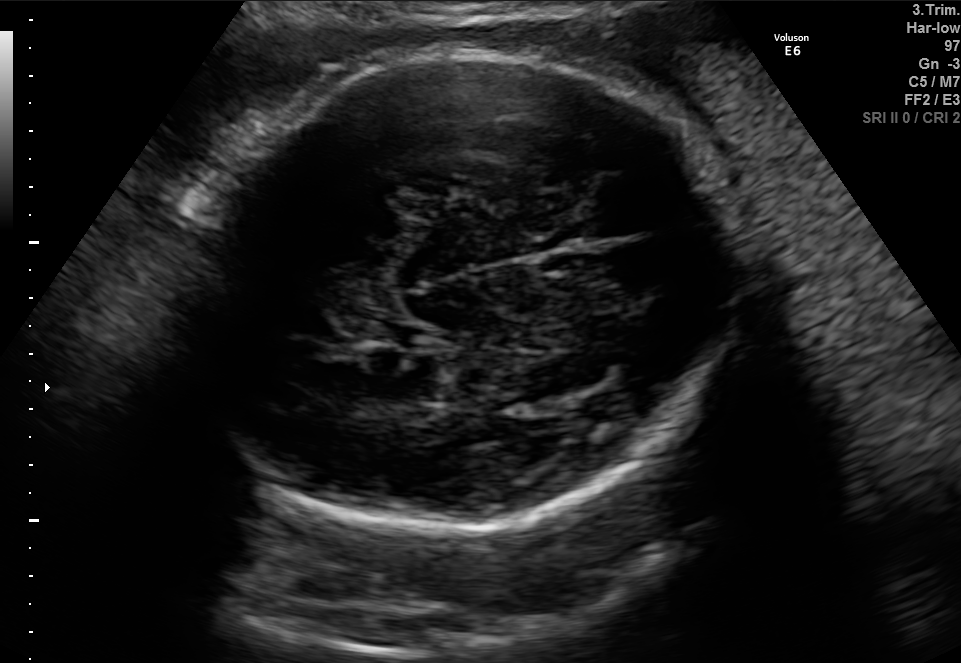
Classify this ultrasound image as one of these — fetal abdomen, fetal brain, fetal femur, fetal thorax, maternal cervix, or other. If it's fetal brain and one of the three standard brain planes (trans-thalamic, trans-cerebellum, trans-ventricular), name which.

Fetal brain (trans-thalamic plane)